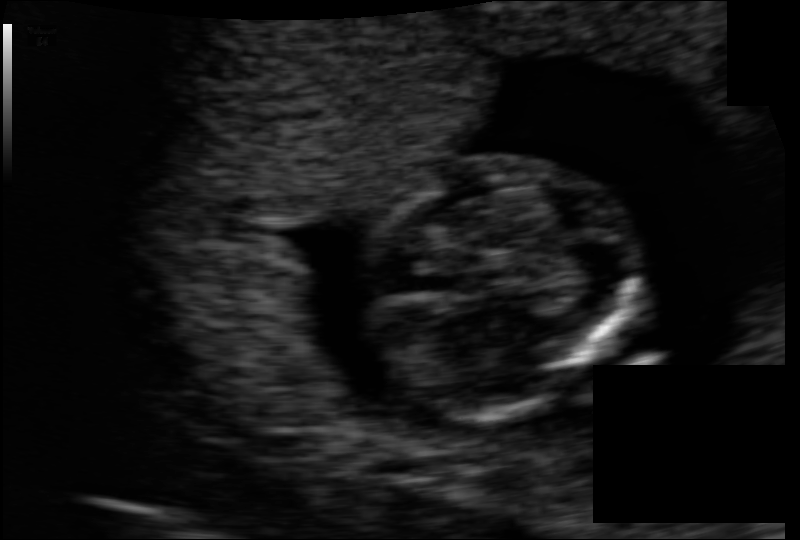
Fetal head ultrasound. Image width: 66.6 mm. Locate the fetal head.

Head: [361,153,629,415]